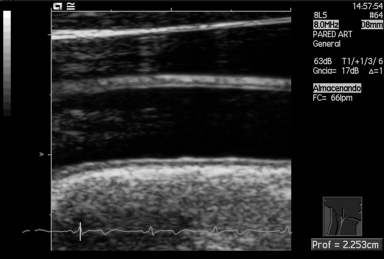
Identify the standard plane in this ultrasound image: fetal abdomen, fetal brain, fetal femur, fetal thorax, maternal cervix, or other. If it's fetal brain and one of the three standard brain planes (trans-thalamic, trans-cerebellum, trans-ventricular), name which.

Other